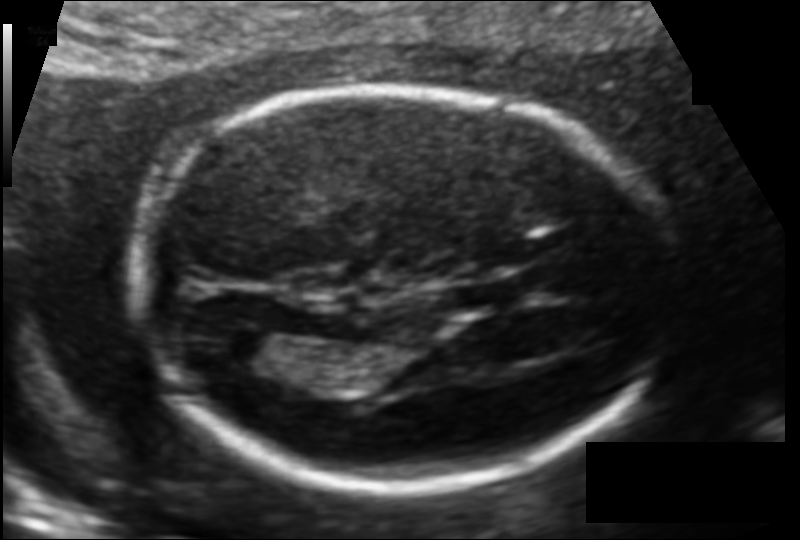
Fetal head ultrasound. Image width: 87.0 mm. Where is the lateral ventricle?

Lateral ventricle bounding box: [214,326,289,374]